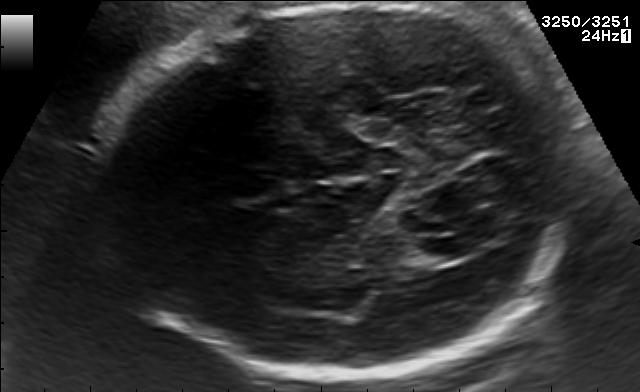
Fetal brain, trans-thalamic plane. Locate the lateral ventricle.

Lateral ventricle: [405,226,481,274]